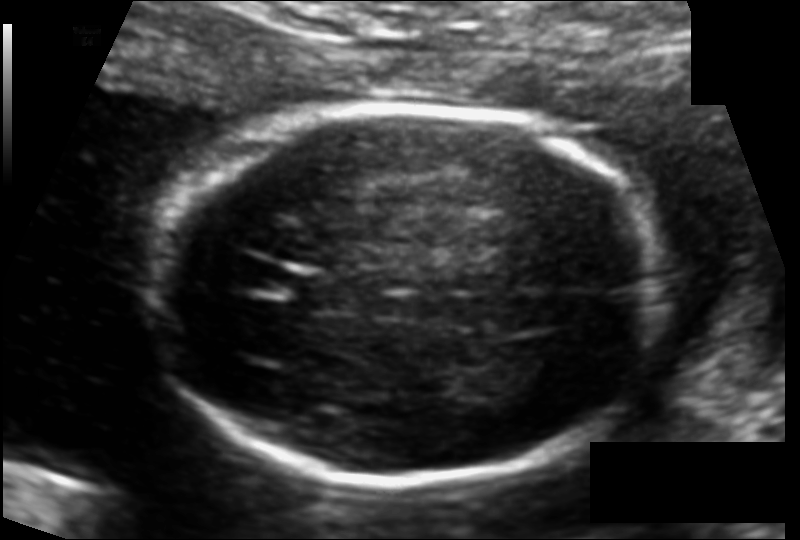
What is the fetal head circumference? Image width is 92.3 mm.

166.9 mm